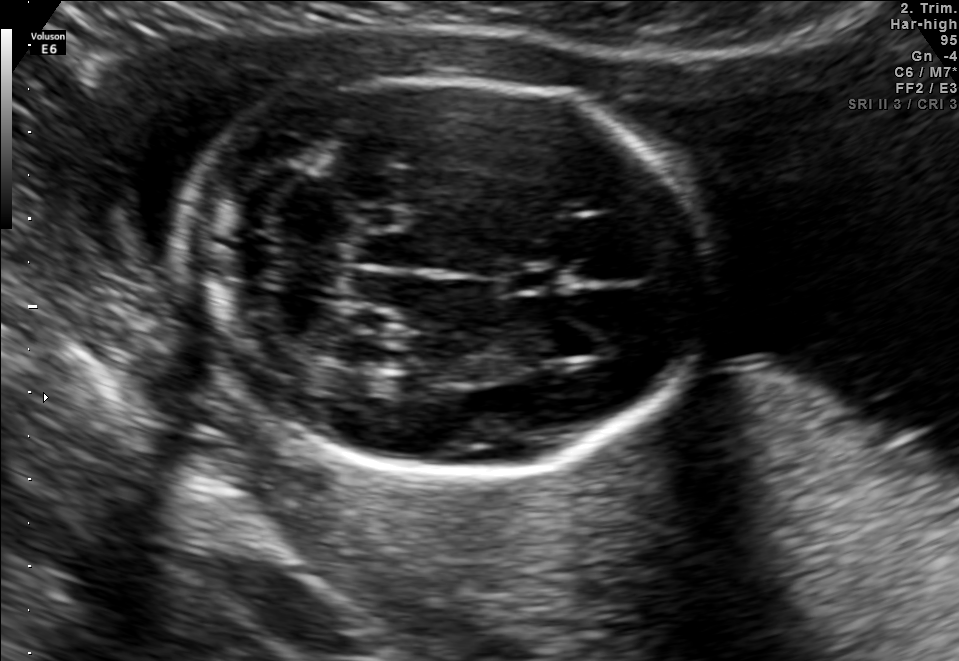
Classify this ultrasound image as one of these — fetal abdomen, fetal brain, fetal femur, fetal thorax, maternal cervix, or other. If it's fetal brain and one of the three standard brain planes (trans-thalamic, trans-cerebellum, trans-ventricular), name which.

Fetal brain (trans-cerebellum plane)